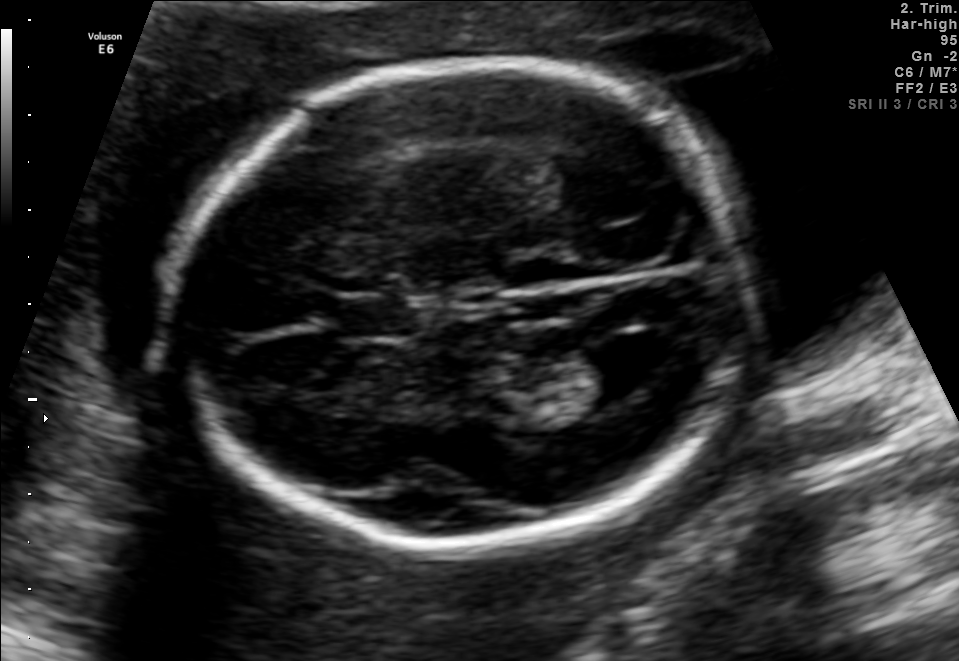
In this fetal brain, trans-ventricular plane, give the bounding box of the fetal head.

[160,57,761,562]